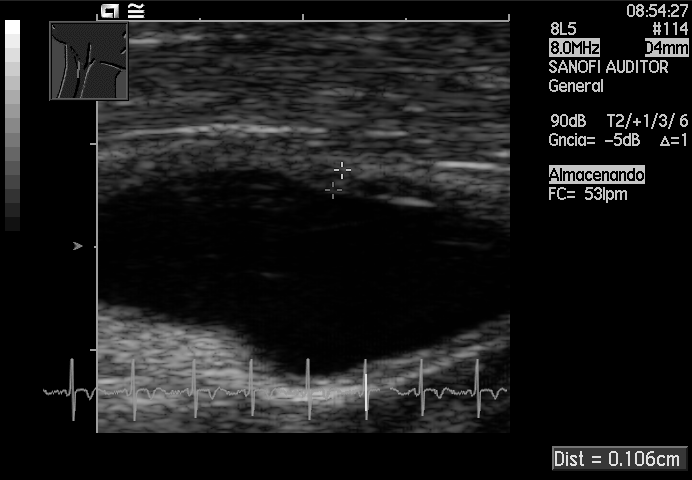
Identify the standard plane in this ultrasound image: fetal abdomen, fetal brain, fetal femur, fetal thorax, maternal cervix, or other. If it's fetal brain and one of the three standard brain planes (trans-thalamic, trans-cerebellum, trans-ventricular), name which.

Other